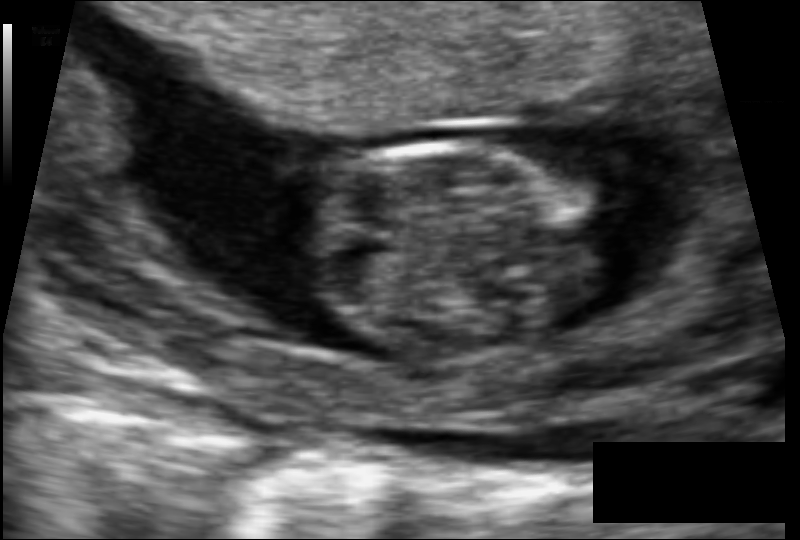
Fetal head ultrasound. Image width: 61.8 mm. Where is the fetal head?

Head bounding box: [304,141,603,356]